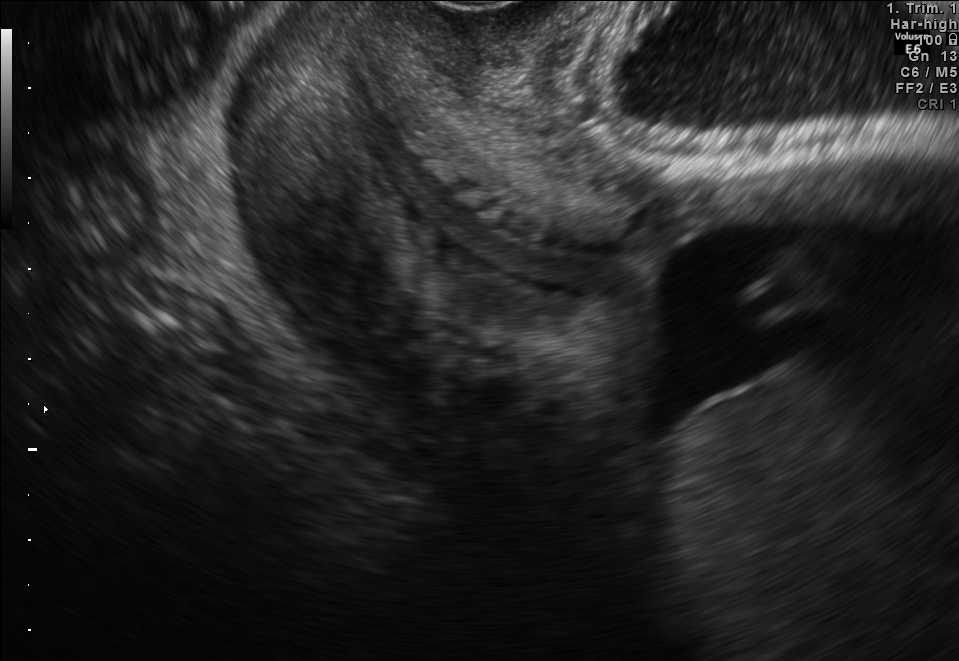
Classify this ultrasound image as one of these — fetal abdomen, fetal brain, fetal femur, fetal thorax, maternal cervix, or other. If it's fetal brain and one of the three standard brain planes (trans-thalamic, trans-cerebellum, trans-ventricular), name which.

Maternal cervix